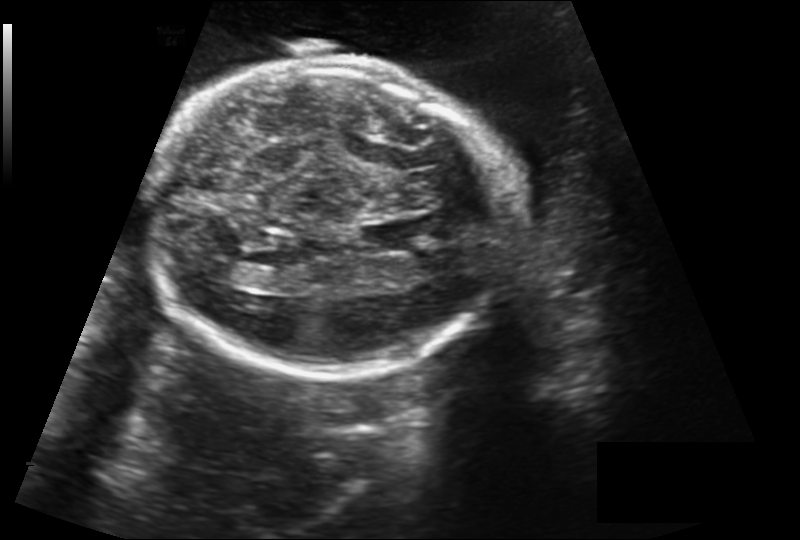
What is the fetal head circumference? Image width is 169.6 mm.

231.6 mm